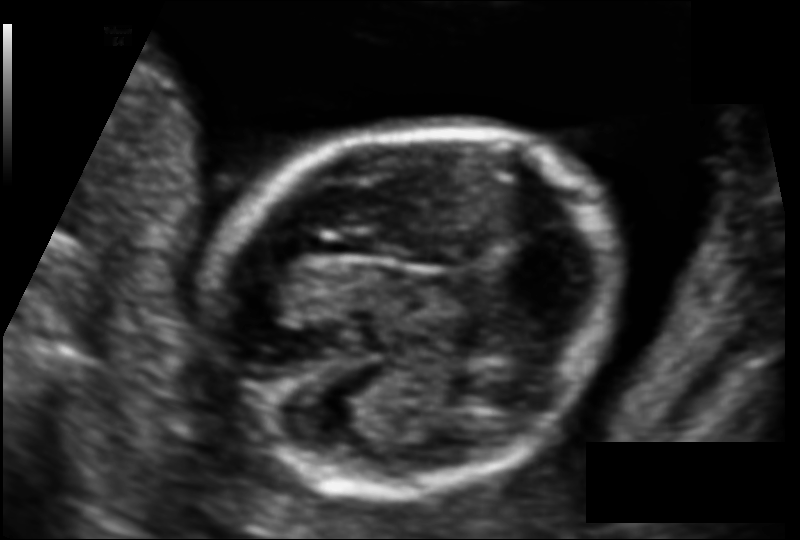
Measure the fetal head circumference shown in this ultrasound image. Image width: 79.2 mm.

Head circumference: 123.4 mm.